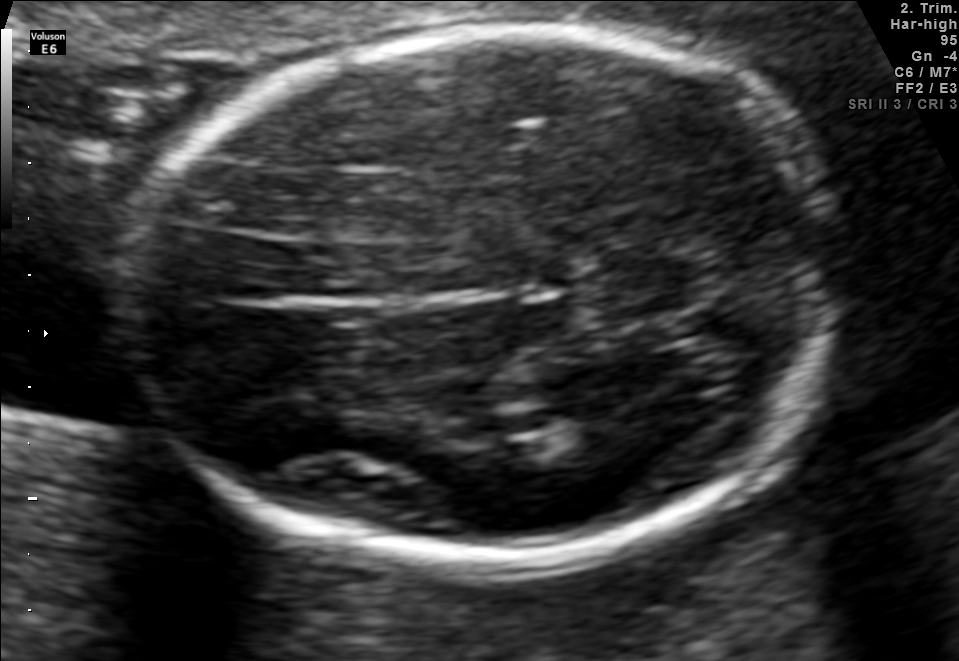
In this fetal brain, trans-thalamic plane, give the bounding box of the fetal head.

[127,30,838,577]